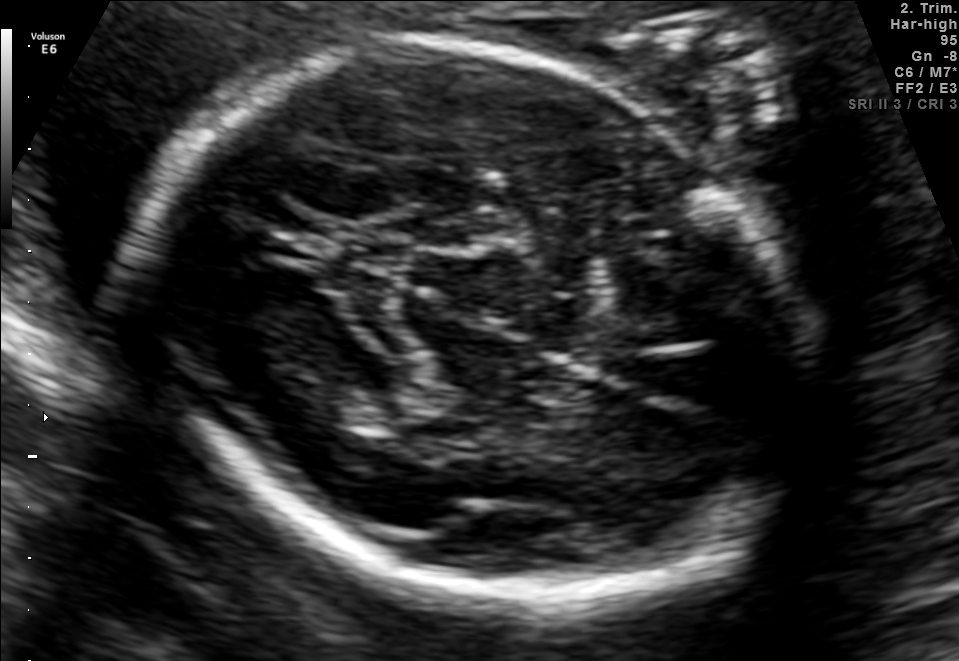
In this fetal brain, trans-thalamic plane, give the bounding box of the fetal head.

[143,40,802,601]